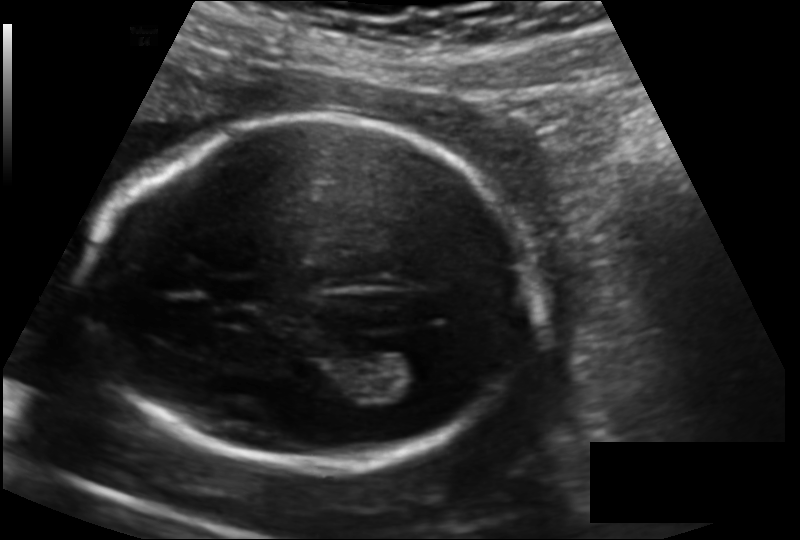
Fetal head ultrasound. Image width: 111.4 mm. Locate the cavum septum pellucidum.

CSP: [210,277,262,303]